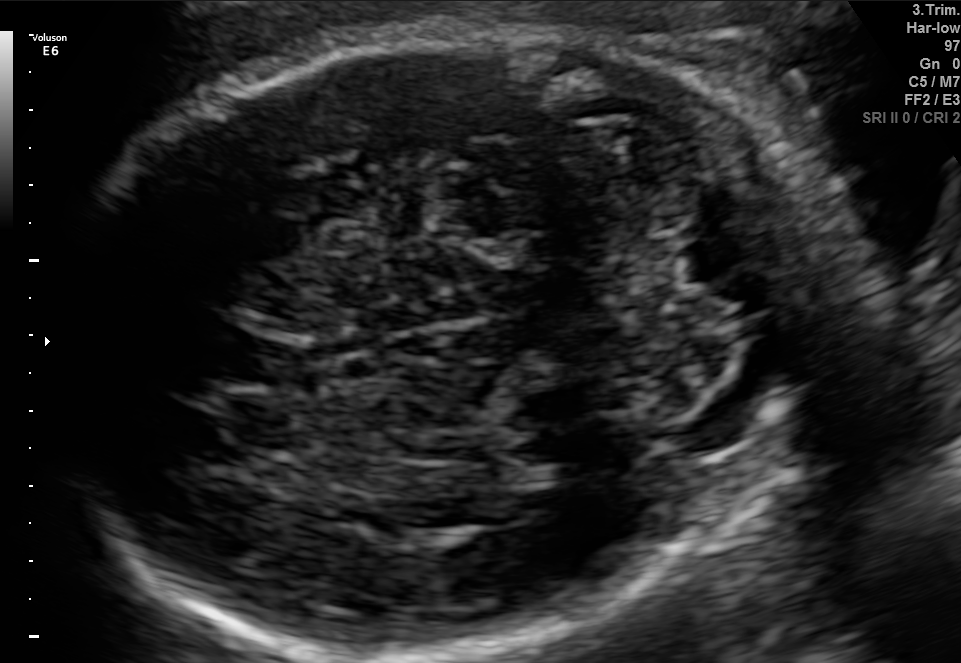
In this fetal brain, trans-cerebellum plane, give bounding boxes for the head outline, cavum septum pellucidum (CSP), and lateral ventricle (LV), where visible.

Head: [51,25,860,648]
CSP: [215,327,317,396]